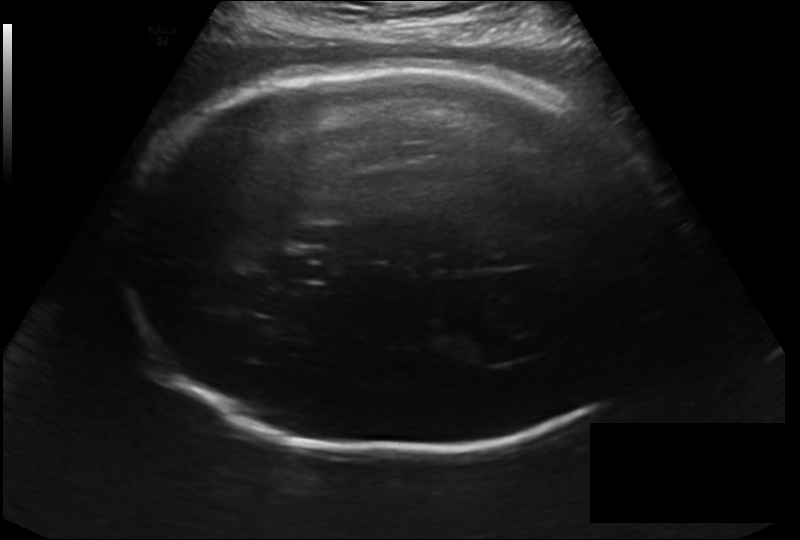
Fetal head ultrasound. Image width: 171.6 mm. Where is the cavum septum pellucidum?

CSP bounding box: [279,247,329,283]